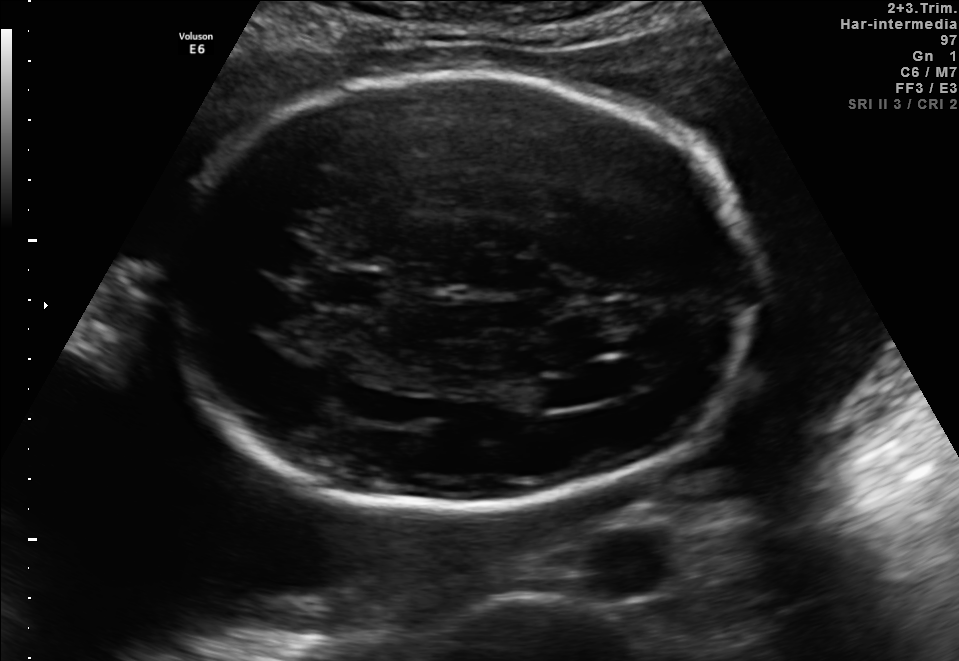
In this fetal brain, trans-ventricular plane, give bounding boxes for the head outline, cavum septum pellucidum (CSP), and lateral ventricle (LV), where visible.

Head: [166,68,759,513]
CSP: [314,267,377,308]
Lateral ventricle: [531,375,590,413]